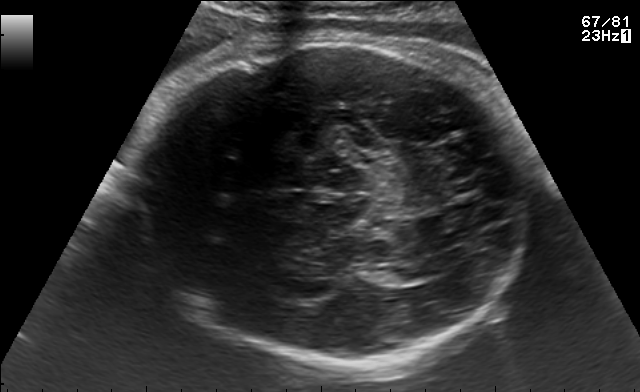
Fetal brain, trans-thalamic plane. Locate the fetal head and, if visible, the cavum septum pellucidum (CSP) and lateral ventricle (LV). Give bounding boxes as [x1,y1,x2,y2].

Head: [129,37,531,369]
Lateral ventricle: [368,264,425,286]